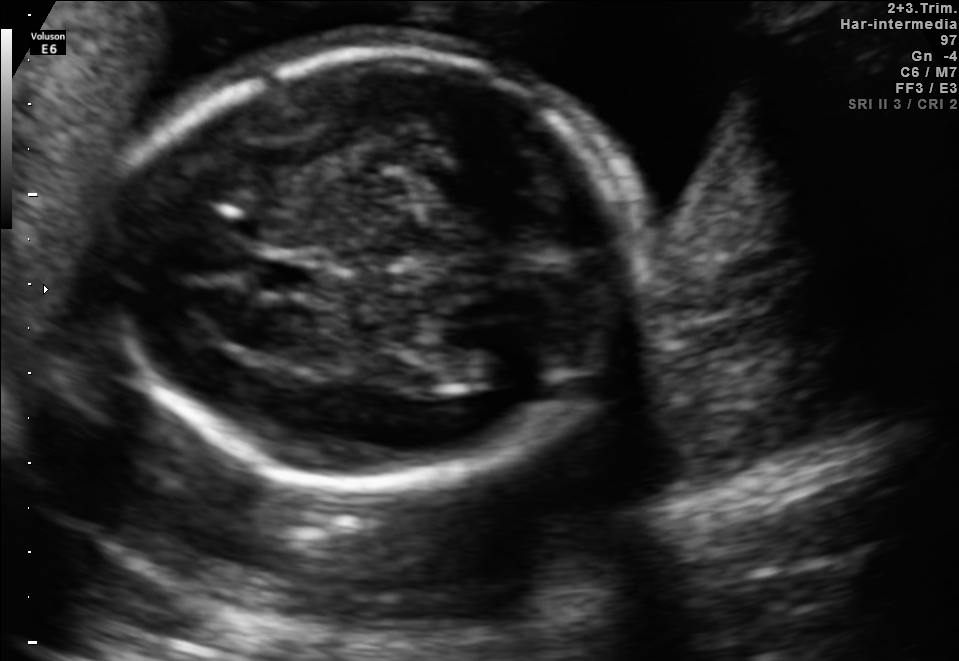
In this fetal brain, trans-thalamic plane, give the bounding box of the lateral ventricle.

[419,323,522,387]